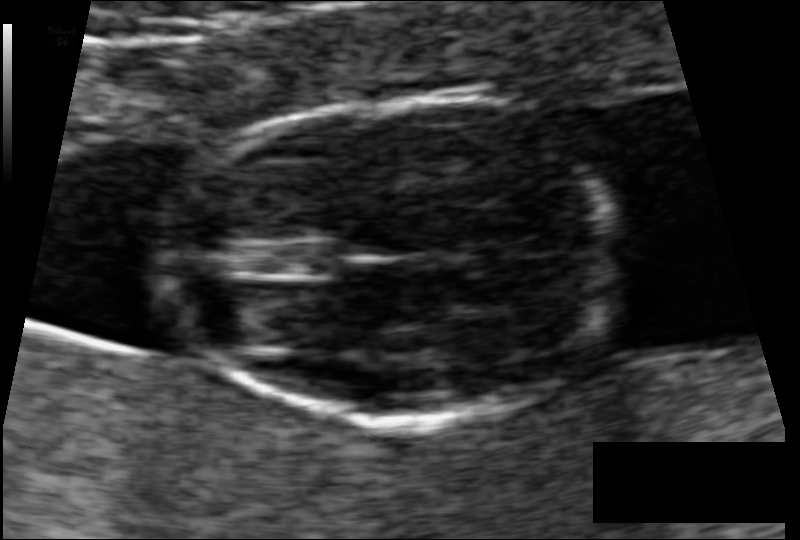
Fetal head ultrasound. Image width: 49.5 mm. Give [x1,y1,x2,y2] bounding boxes for each visible structure among: fetal head, CSP, LV.

Head: [171,99,616,422]